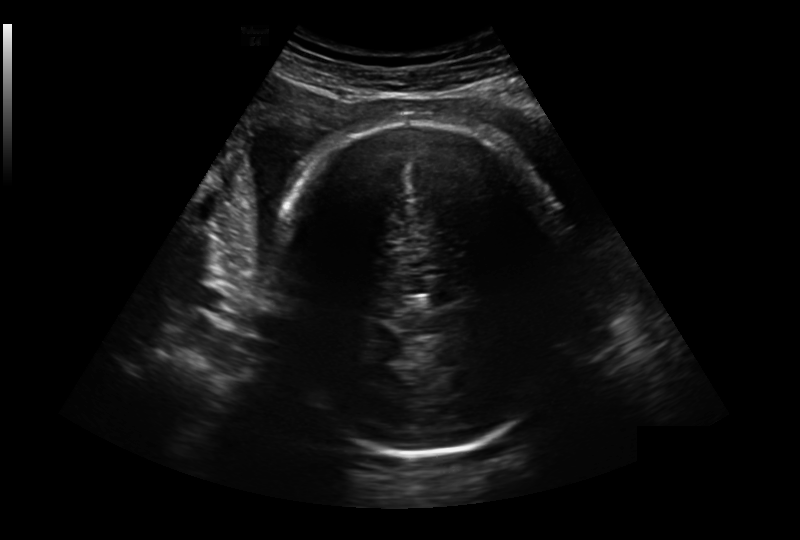
Estimate the fetal head circumference from this 2D ultrasound. Image width: 225.0 mm.

Head circumference: 284.0 mm.